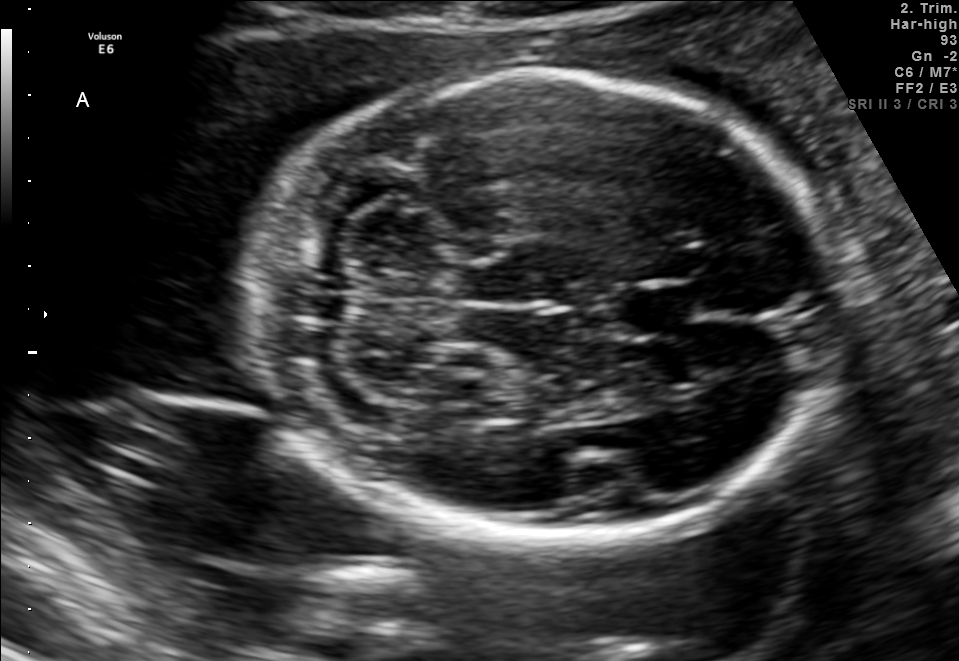
Fetal brain, trans-cerebellum plane. Locate the fetal head and, if visible, the cavum septum pellucidum (CSP) and lateral ventricle (LV). Give bounding boxes as [x1,y1,x2,y2].

Head: [257,74,836,541]
CSP: [615,279,697,340]